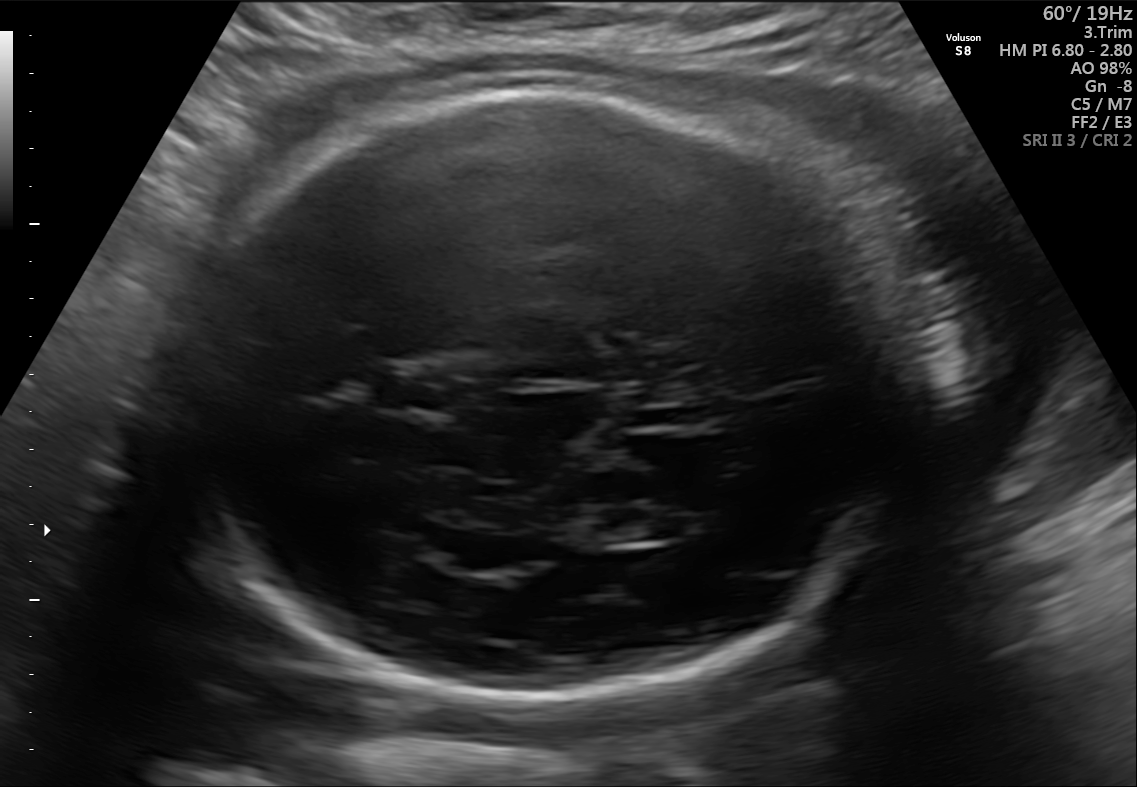
Identify the standard plane in this ultrasound image: fetal abdomen, fetal brain, fetal femur, fetal thorax, maternal cervix, or other. If it's fetal brain and one of the three standard brain planes (trans-thalamic, trans-cerebellum, trans-ventricular), name which.

Fetal brain (trans-thalamic plane)